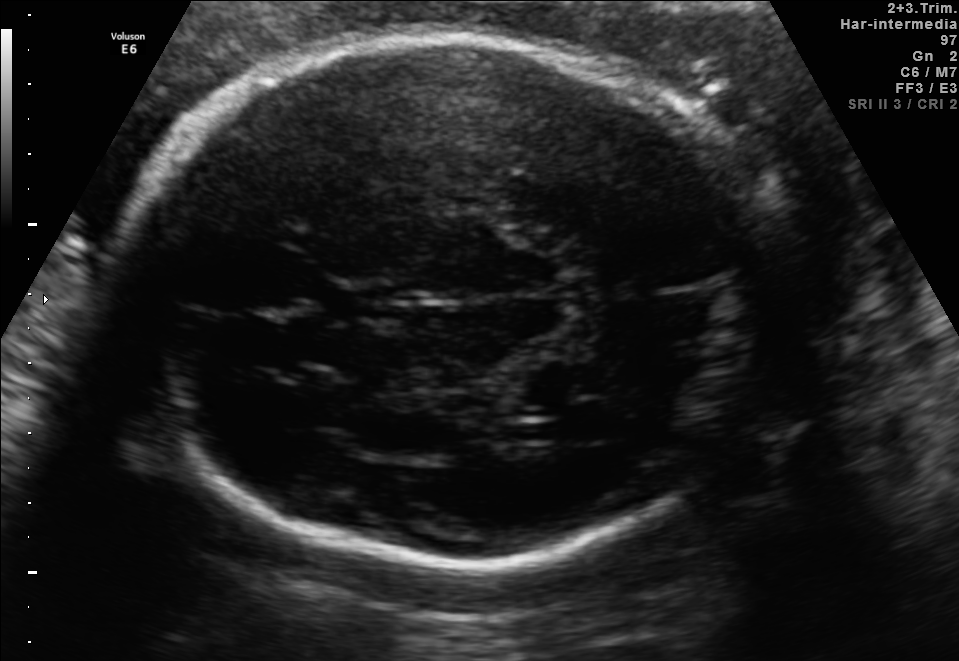
Fetal brain, trans-thalamic plane. Locate the fetal head.

Head: [114,38,779,563]